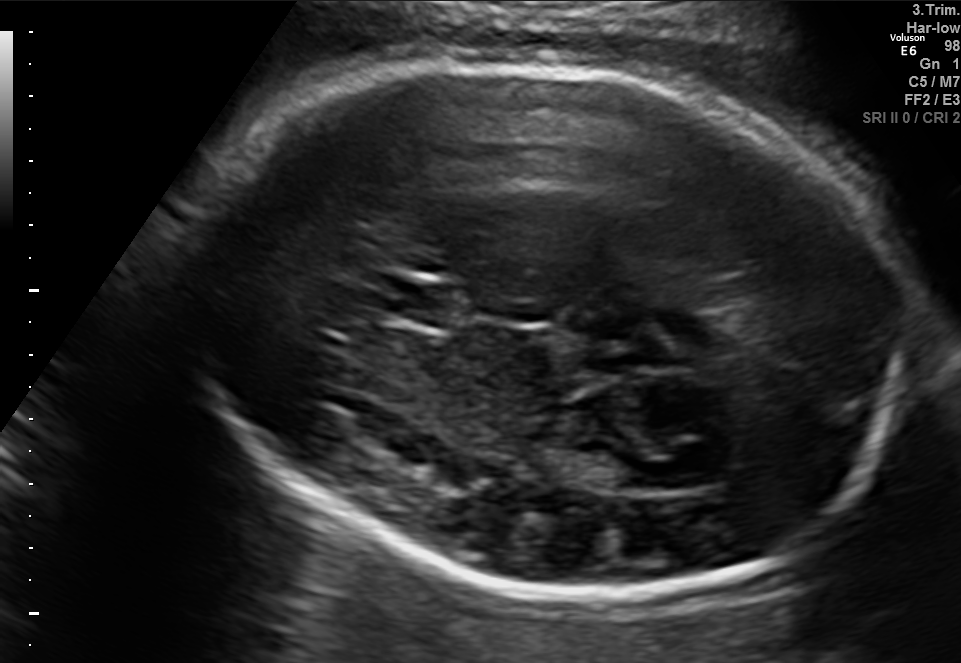
This is a 2D ultrasound frame. Does it show fetal abdomen, fetal brain, fetal femur, fetal thorax, maternal cervix, or other? If it's fetal brain and one of the three standard brain planes (trans-thalamic, trans-cerebellum, trans-ventricular), name which.

Fetal brain (trans-thalamic plane)